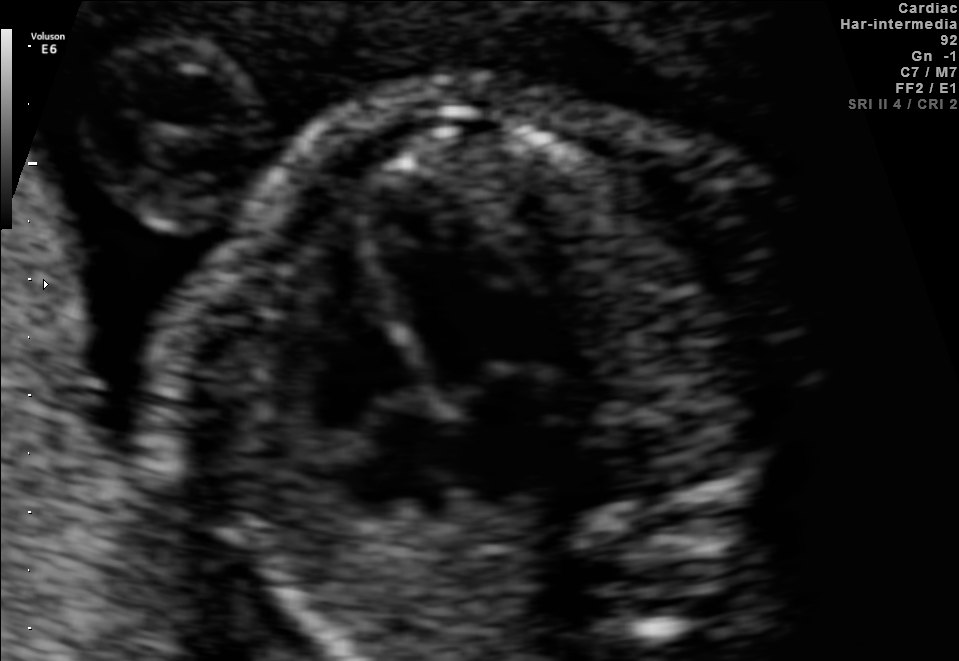
Which standard ultrasound plane is shown: fetal abdomen, fetal brain, fetal femur, fetal thorax, maternal cervix, or other? If it's fetal brain and one of the three standard brain planes (trans-thalamic, trans-cerebellum, trans-ventricular), name which.

Fetal thorax